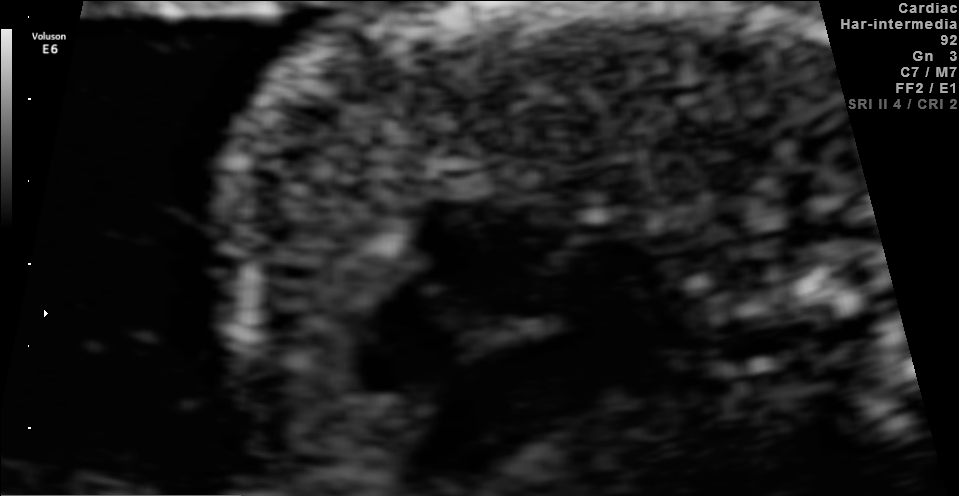
Identify the standard plane in this ultrasound image: fetal abdomen, fetal brain, fetal femur, fetal thorax, maternal cervix, or other. If it's fetal brain and one of the three standard brain planes (trans-thalamic, trans-cerebellum, trans-ventricular), name which.

Fetal thorax